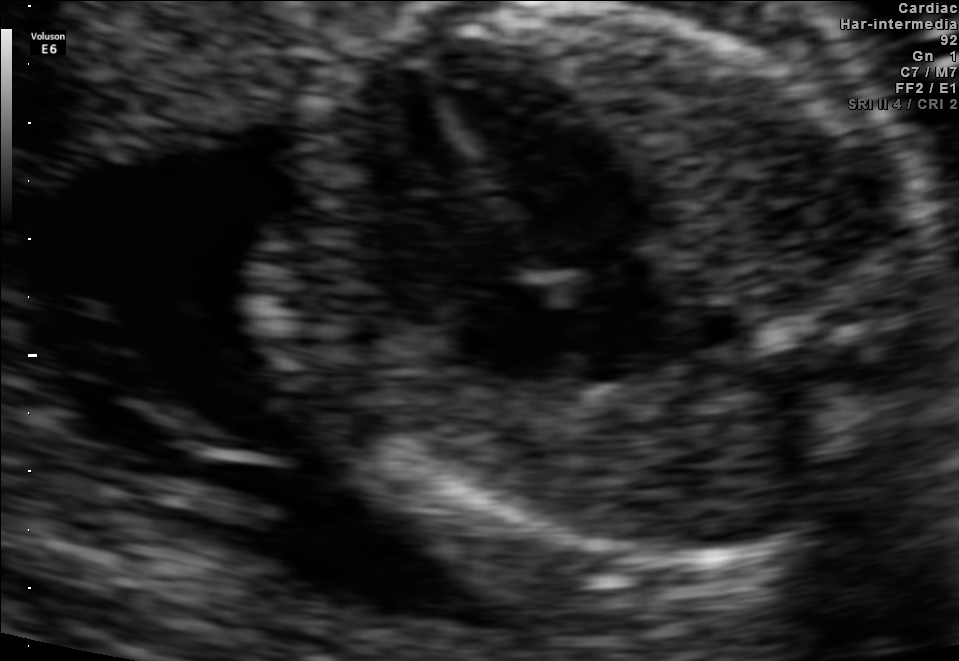
Which standard ultrasound plane is shown: fetal abdomen, fetal brain, fetal femur, fetal thorax, maternal cervix, or other? If it's fetal brain and one of the three standard brain planes (trans-thalamic, trans-cerebellum, trans-ventricular), name which.

Fetal thorax